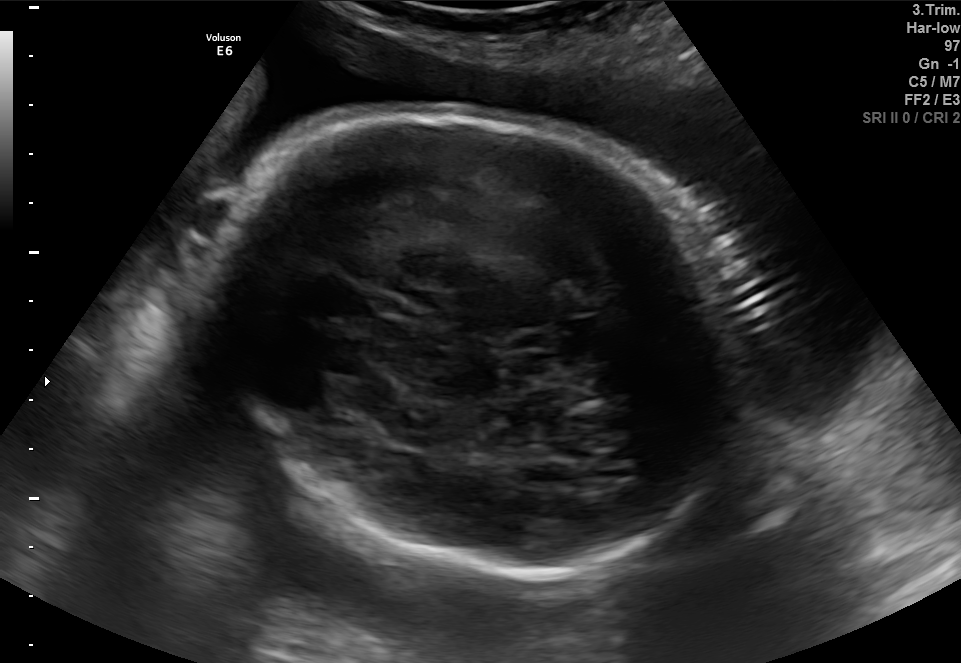
Fetal brain, trans-thalamic plane. Locate the fetal head and, if visible, the cavum septum pellucidum (CSP) and lateral ventricle (LV). Give bounding boxes as [x1,y1,x2,y2].

Head: [190,107,763,578]